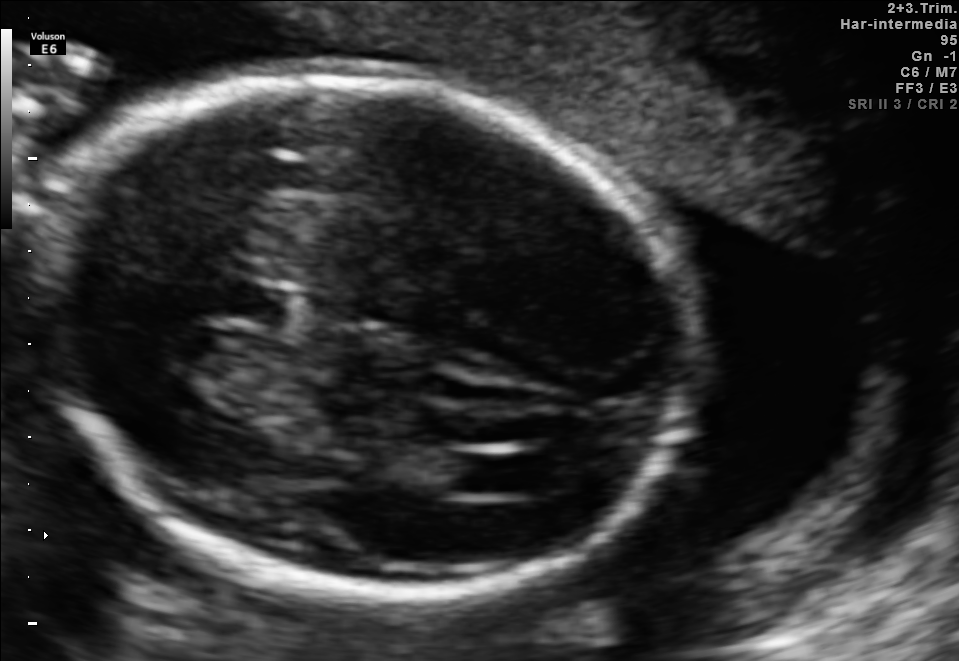
Fetal brain, trans-ventricular plane. Locate the cavum septum pellucidum.

CSP: [212,278,289,329]